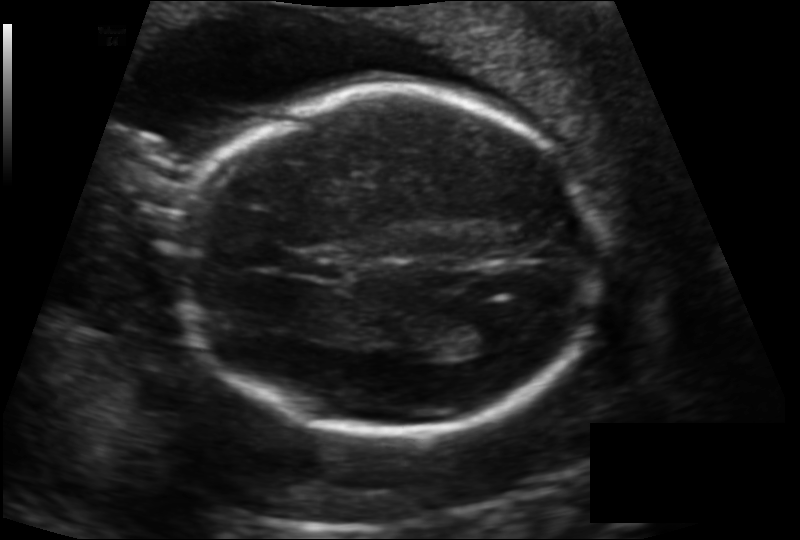
In this fetal head ultrasound, give the bounding box of the lateral ventricle. Image width: 113.2 mm.

[446,303,514,358]